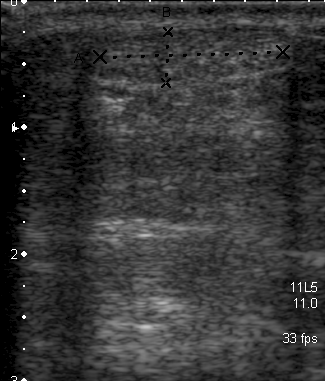
Which standard ultrasound plane is shown: fetal abdomen, fetal brain, fetal femur, fetal thorax, maternal cervix, or other? If it's fetal brain and one of the three standard brain planes (trans-thalamic, trans-cerebellum, trans-ventricular), name which.

Other